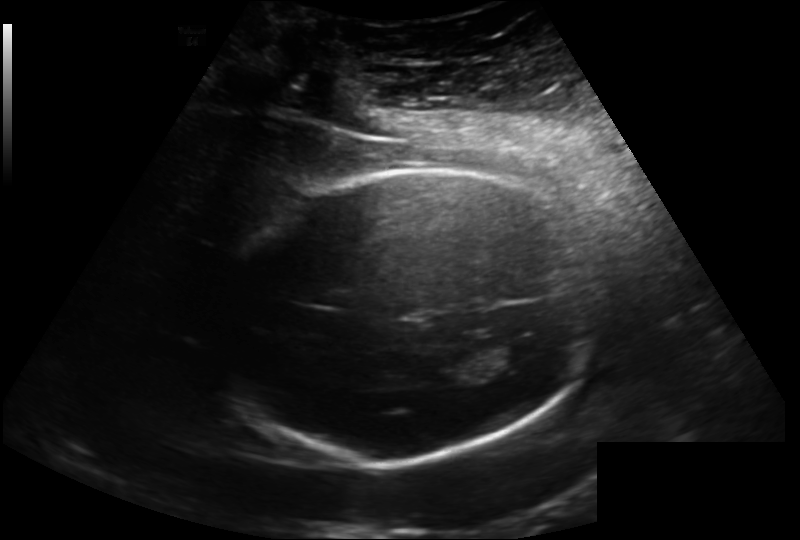
Estimate the fetal head circumference from this 2D ultrasound. Image width: 161.6 mm.

Head circumference: 220.9 mm.